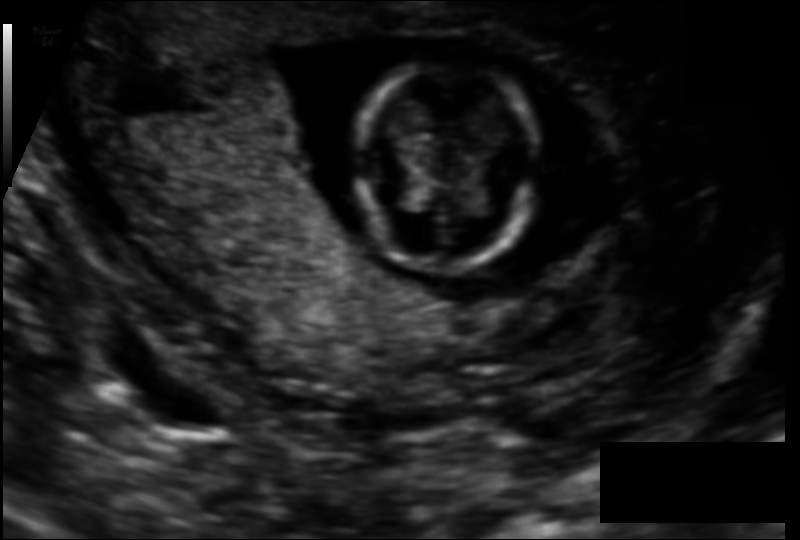
Estimate the fetal head circumference from this 2D ultrasound. Image width: 88.1 mm.

Head circumference: 69.7 mm.